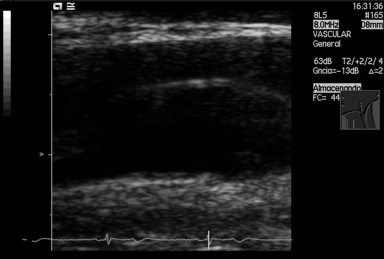
This is a 2D ultrasound frame. Does it show fetal abdomen, fetal brain, fetal femur, fetal thorax, maternal cervix, or other? If it's fetal brain and one of the three standard brain planes (trans-thalamic, trans-cerebellum, trans-ventricular), name which.

Other